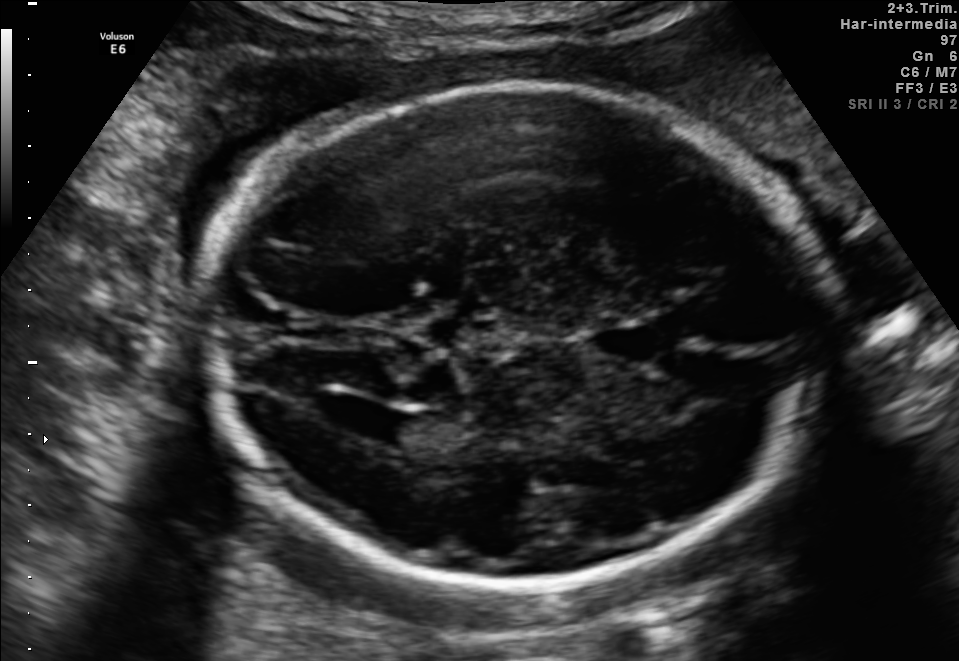
Fetal brain, trans-ventricular plane. Give [x1,y1,x2,y2] bounding boxes for each visible structure among: fetal head, CSP, LV.

Head: [196,79,845,592]
Lateral ventricle: [329,394,418,451]